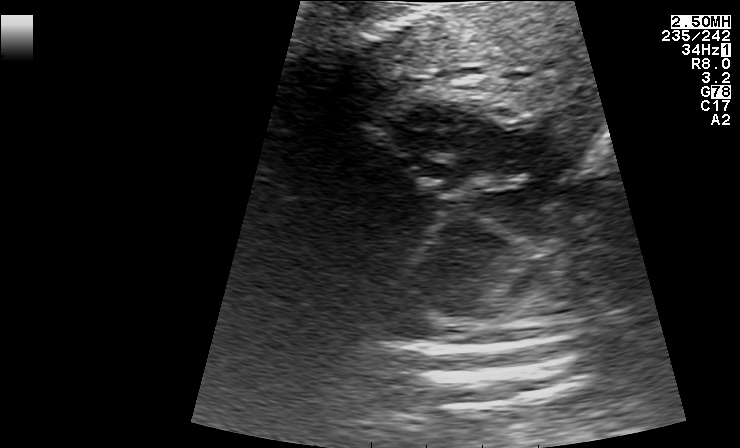
Identify the standard plane in this ultrasound image: fetal abdomen, fetal brain, fetal femur, fetal thorax, maternal cervix, or other. If it's fetal brain and one of the three standard brain planes (trans-thalamic, trans-cerebellum, trans-ventricular), name which.

Fetal thorax